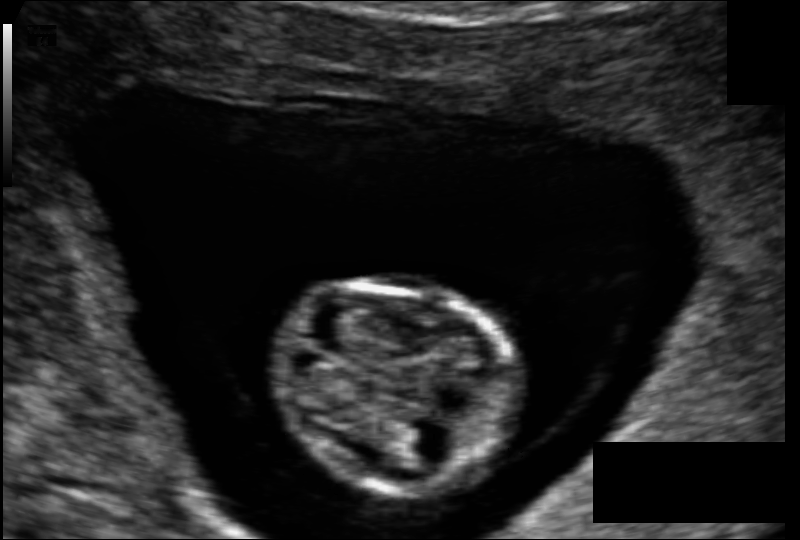
In this fetal head ultrasound, give bounding boxes for the head outline, cavum septum pellucidum (CSP), and lateral ventricle (LV), where visible. Image width: 71.4 mm.

Head: [275,285,520,490]